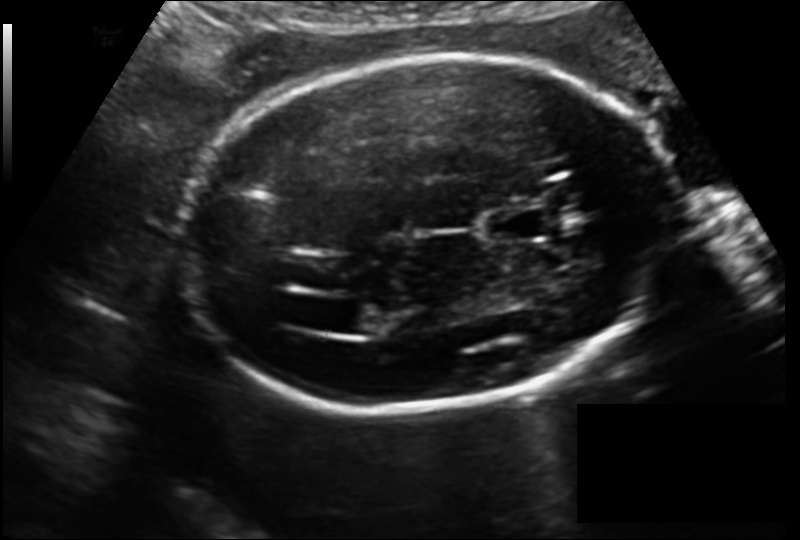
Fetal head ultrasound. Image width: 120.3 mm. Locate the fetal head.

Head: [177,53,675,410]